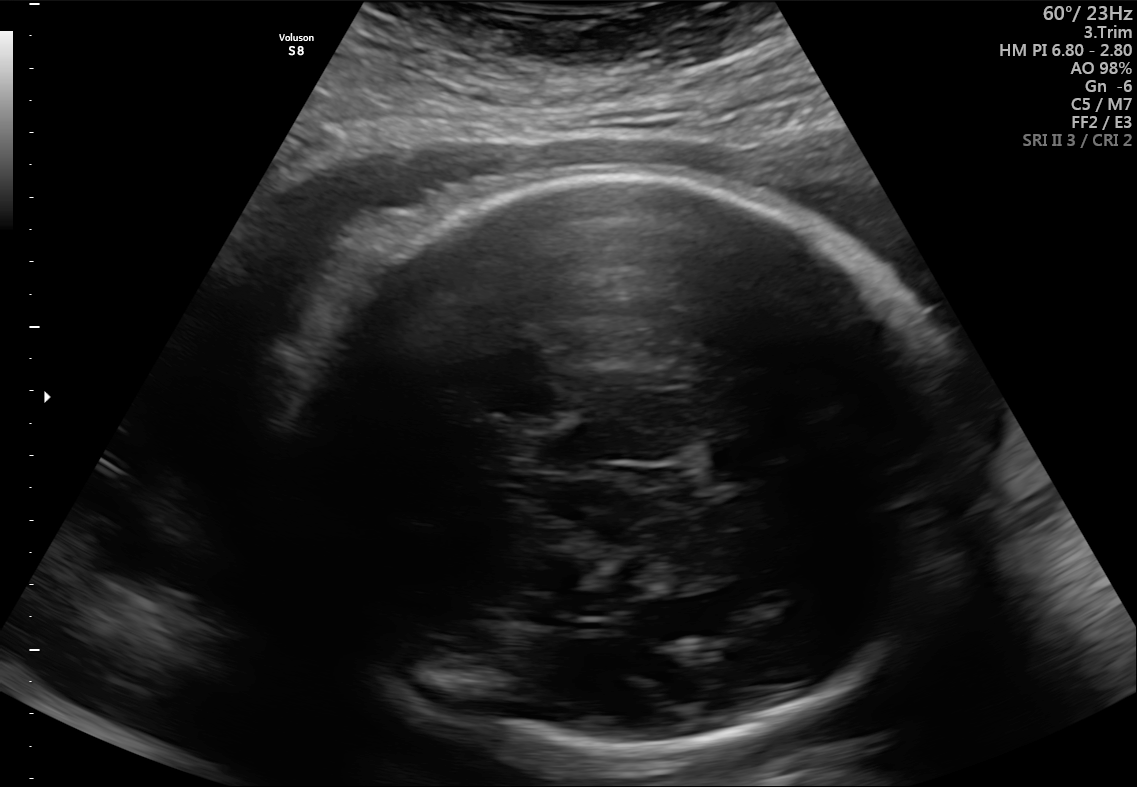
In this fetal brain, trans-thalamic plane, give the bounding box of the fetal head.

[299,173,969,757]